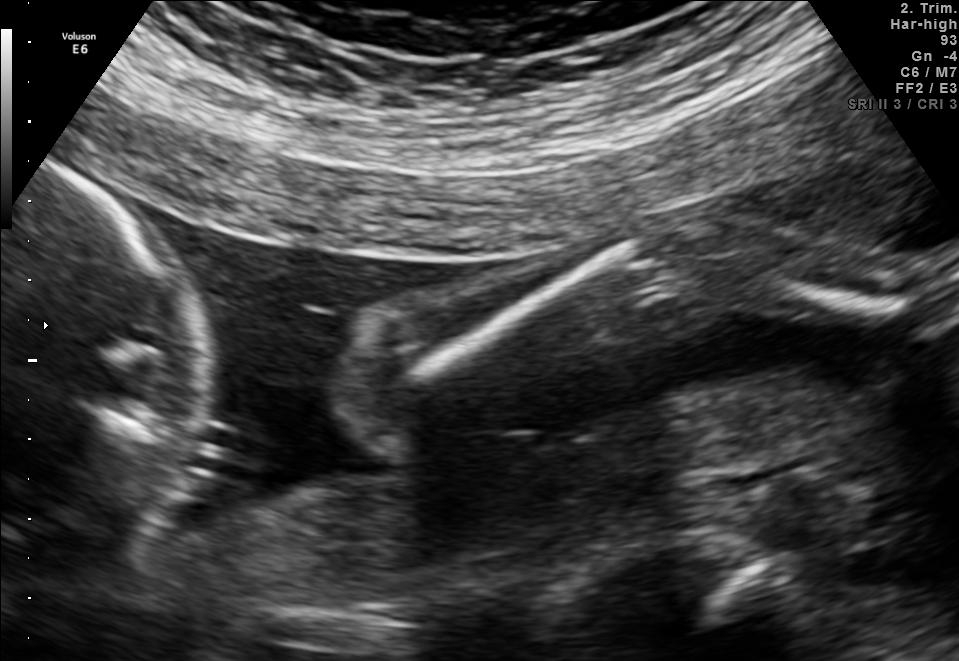
Which standard ultrasound plane is shown: fetal abdomen, fetal brain, fetal femur, fetal thorax, maternal cervix, or other? If it's fetal brain and one of the three standard brain planes (trans-thalamic, trans-cerebellum, trans-ventricular), name which.

Other